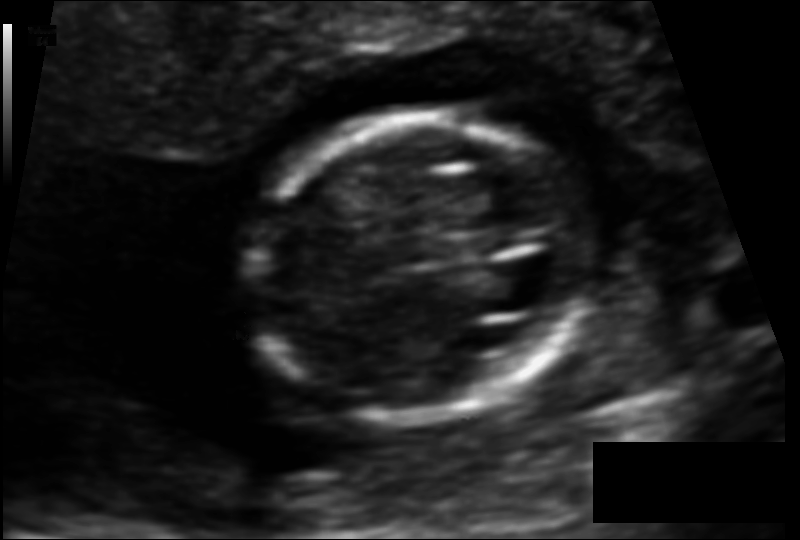
Fetal head ultrasound. Image width: 73.5 mm. Where is the fetal head?

Head bounding box: [244,114,592,422]